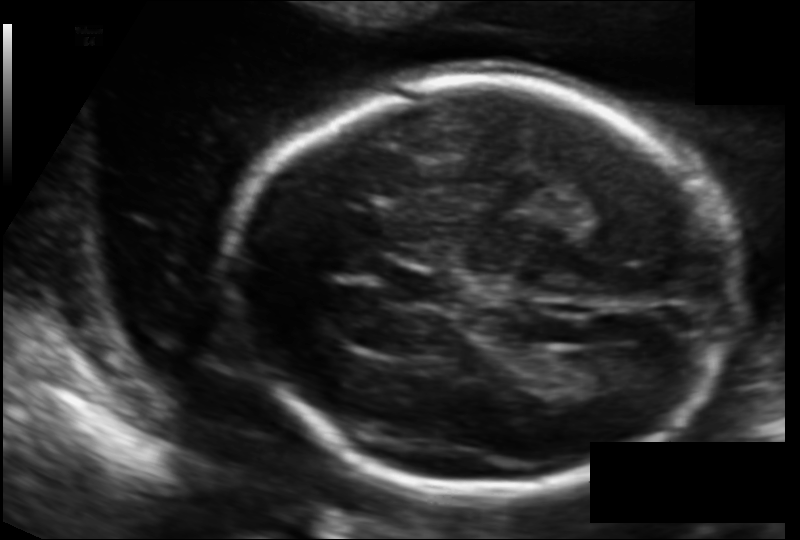
What is the fetal head circumference? Image width is 100.4 mm.

185.7 mm